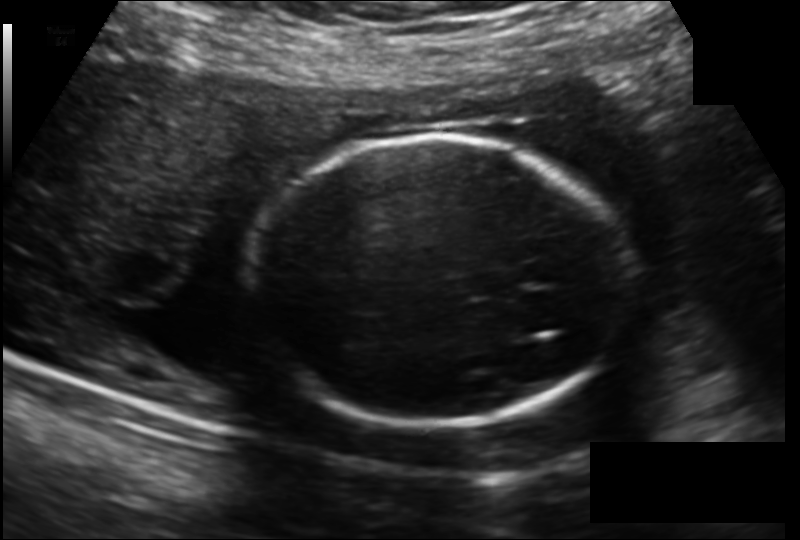
Fetal head ultrasound. Image width: 132.5 mm. Where is the fetal head?

Head bounding box: [251,140,624,426]